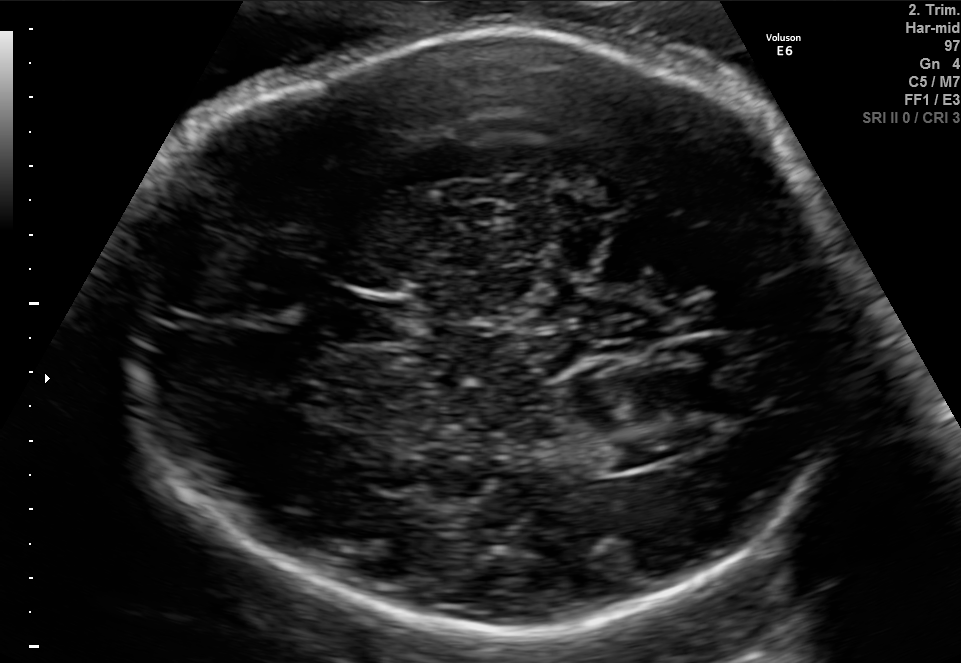
Identify the standard plane in this ultrasound image: fetal abdomen, fetal brain, fetal femur, fetal thorax, maternal cervix, or other. If it's fetal brain and one of the three standard brain planes (trans-thalamic, trans-cerebellum, trans-ventricular), name which.

Fetal brain (trans-ventricular plane)